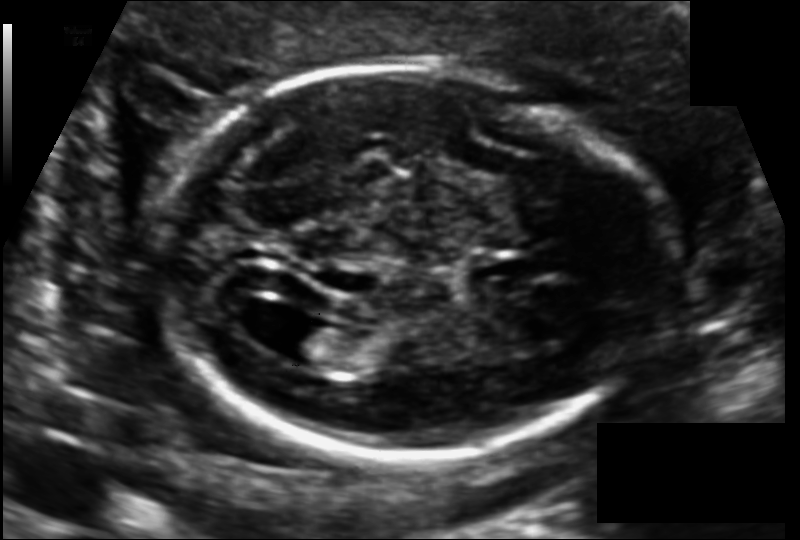
Fetal head ultrasound. Image width: 94.6 mm. Locate the fetal head and, if visible, the cavum septum pellucidum (CSP) and lateral ventricle (LV). Give bounding boxes as [x1,y1,x2,y2].

Head: [157,65,668,455]
Lateral ventricle: [271,313,351,376]